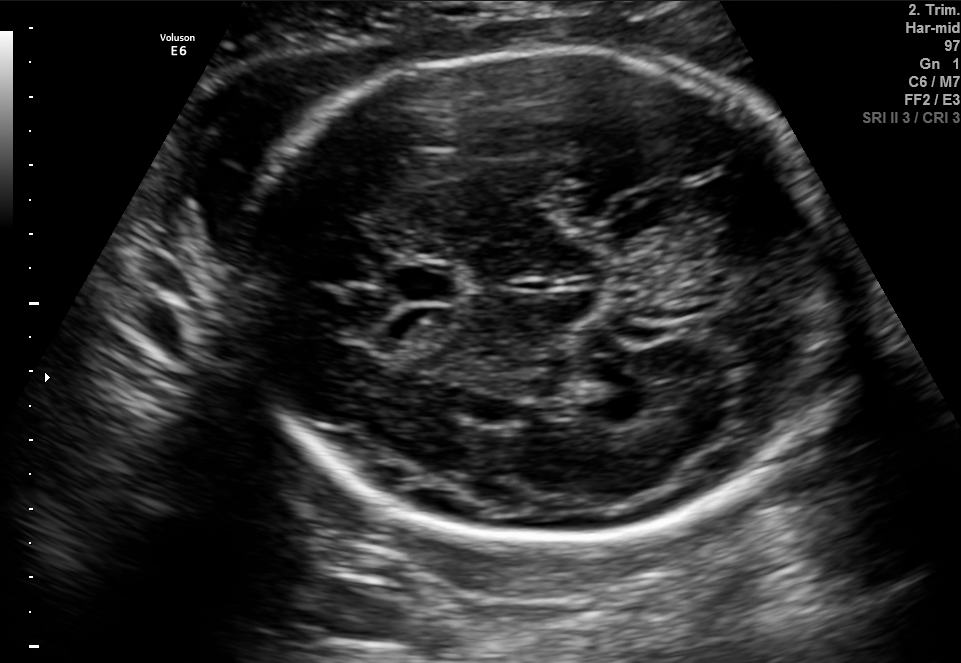
In this fetal brain, trans-thalamic plane, give the bounding box of the cavum septum pellucidum.

[395,266,458,300]